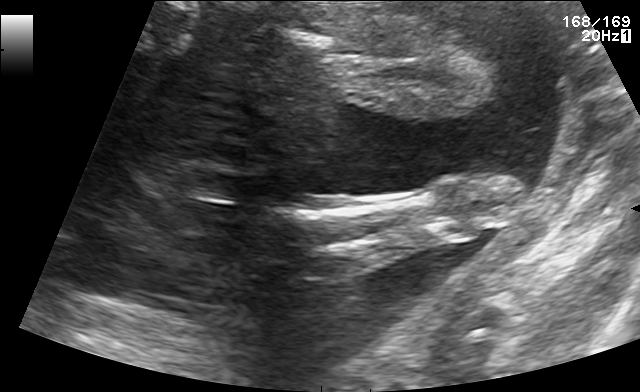
This is a 2D ultrasound frame. Does it show fetal abdomen, fetal brain, fetal femur, fetal thorax, maternal cervix, or other? If it's fetal brain and one of the three standard brain planes (trans-thalamic, trans-cerebellum, trans-ventricular), name which.

Other